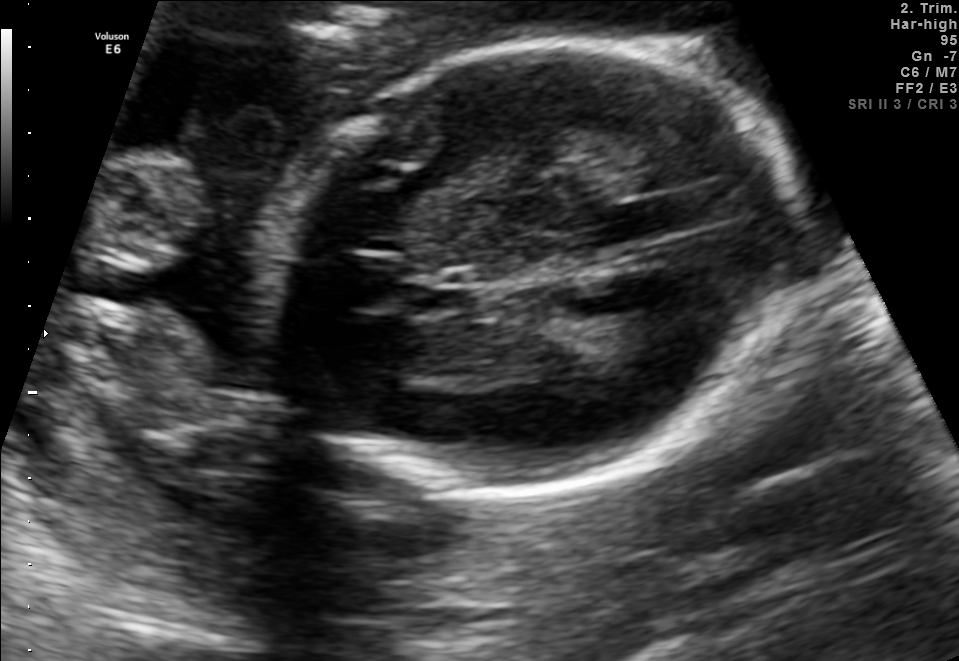
Classify this ultrasound image as one of these — fetal abdomen, fetal brain, fetal femur, fetal thorax, maternal cervix, or other. If it's fetal brain and one of the three standard brain planes (trans-thalamic, trans-cerebellum, trans-ventricular), name which.

Fetal brain (trans-thalamic plane)